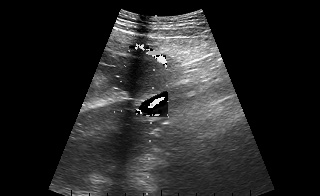
This is a 2D ultrasound frame. Does it show fetal abdomen, fetal brain, fetal femur, fetal thorax, maternal cervix, or other? If it's fetal brain and one of the three standard brain planes (trans-thalamic, trans-cerebellum, trans-ventricular), name which.

Other